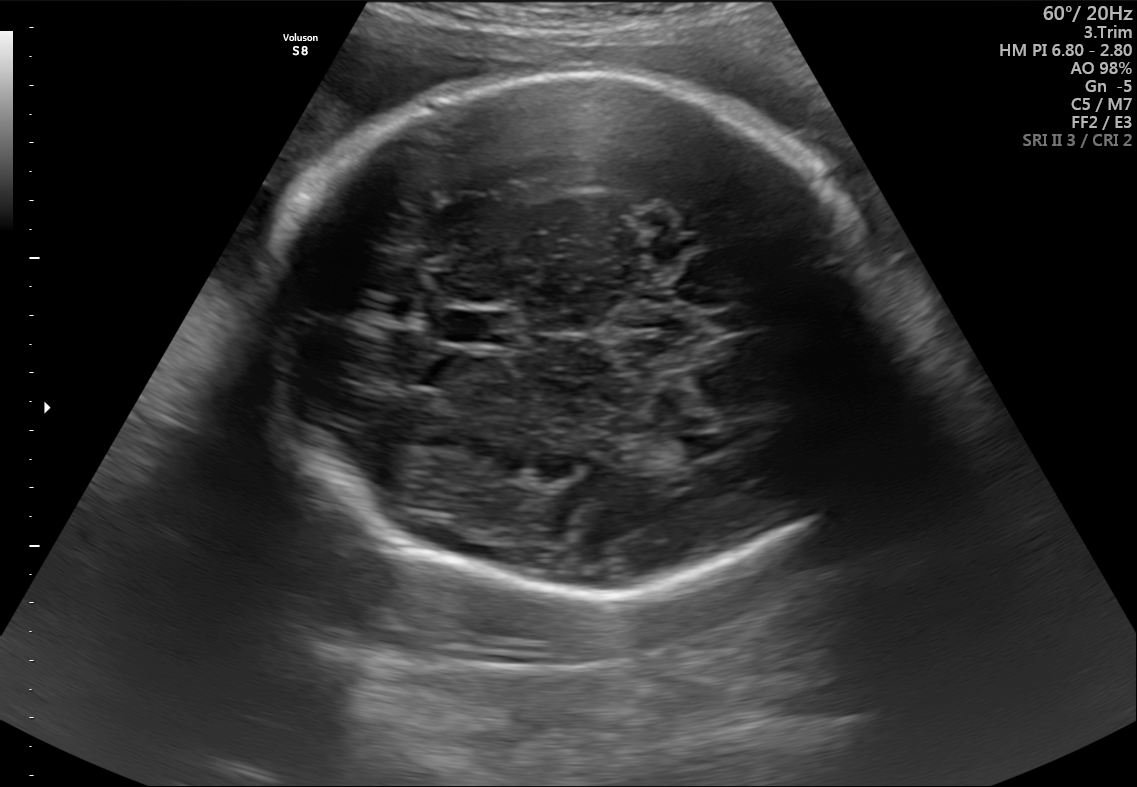
Fetal brain, trans-thalamic plane. Where is the cavum septum pellucidum?

CSP bounding box: [445,310,515,345]